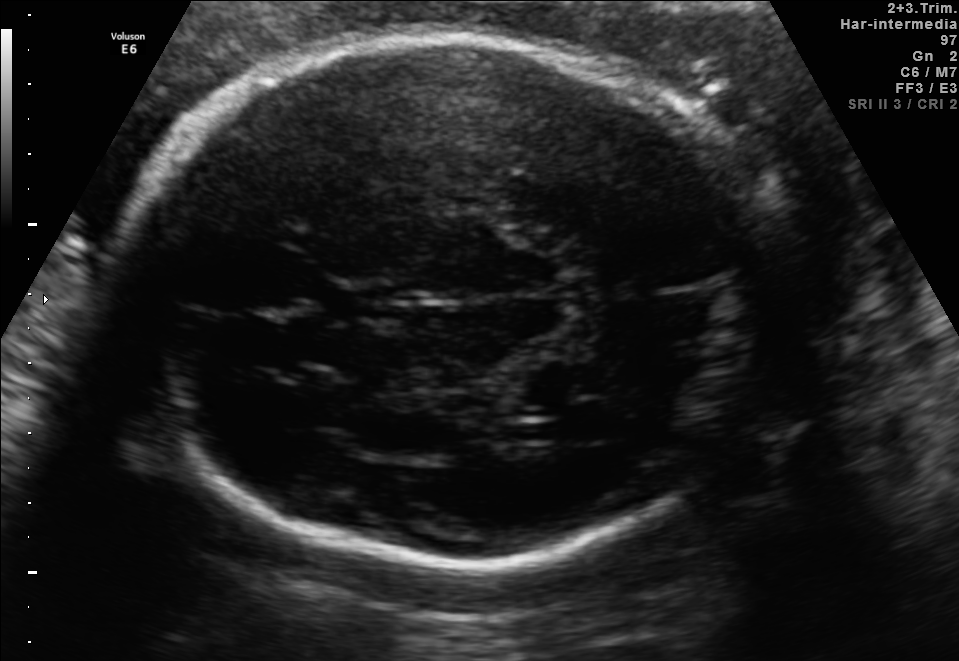
In this fetal brain, trans-thalamic plane, give the bounding box of the cavum septum pellucidum.

[322,280,392,324]